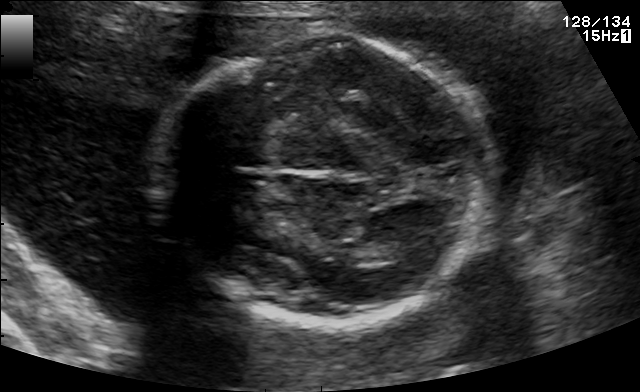
This is a 2D ultrasound frame. Does it show fetal abdomen, fetal brain, fetal femur, fetal thorax, maternal cervix, or other? If it's fetal brain and one of the three standard brain planes (trans-thalamic, trans-cerebellum, trans-ventricular), name which.

Fetal brain (trans-thalamic plane)